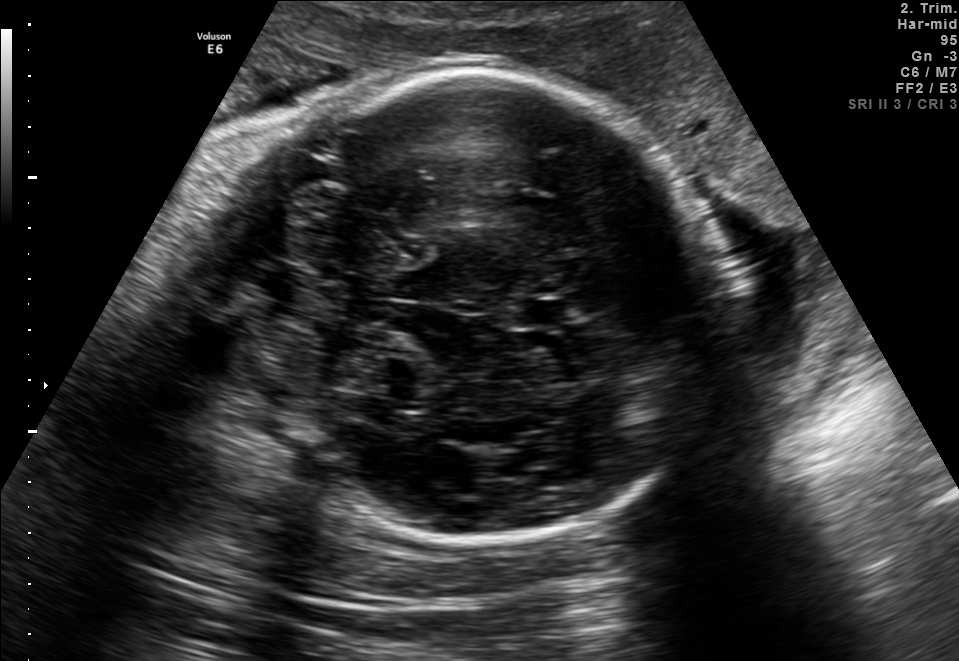
Fetal brain, trans-cerebellum plane. Locate the fetal head and, if visible, the cavum septum pellucidum (CSP) and lateral ventricle (LV). Give bounding boxes as [x1,y1,x2,y2].

Head: [214,68,727,539]
CSP: [511,295,575,330]